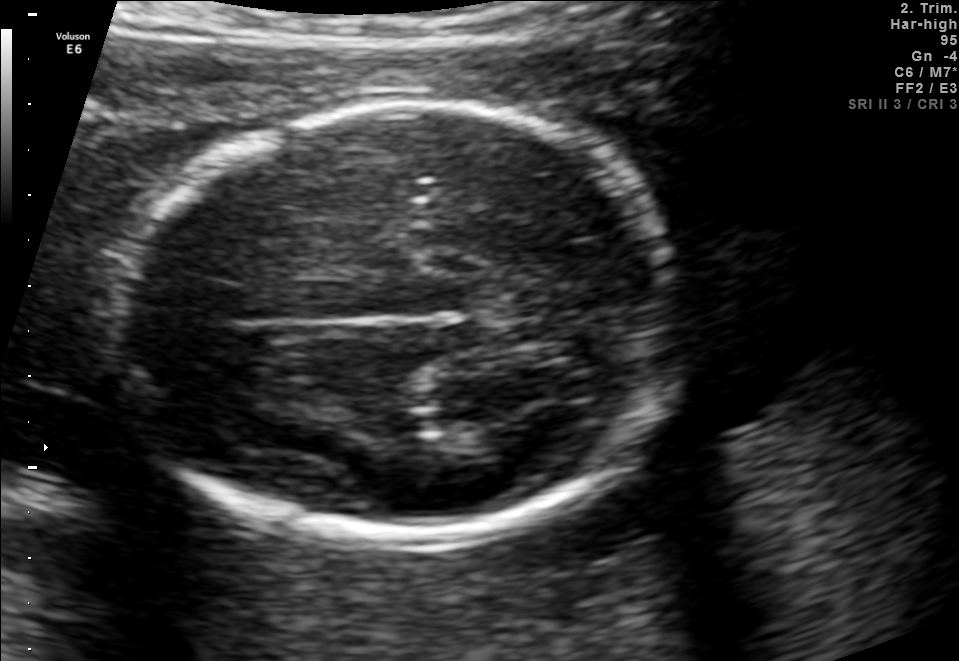
In this fetal brain, trans-thalamic plane, give the bounding box of the lateral ventricle.

[465,411,549,458]